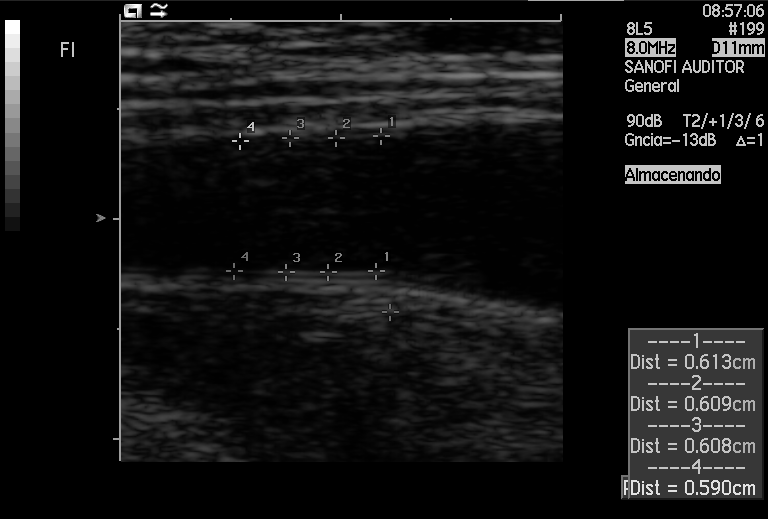
Identify the standard plane in this ultrasound image: fetal abdomen, fetal brain, fetal femur, fetal thorax, maternal cervix, or other. If it's fetal brain and one of the three standard brain planes (trans-thalamic, trans-cerebellum, trans-ventricular), name which.

Other